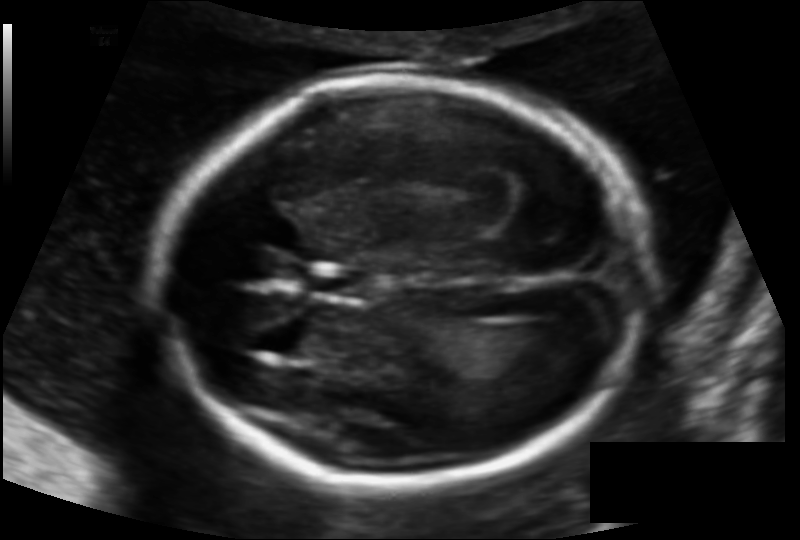
What is the fetal head circumference? Image width is 97.8 mm.

177.1 mm